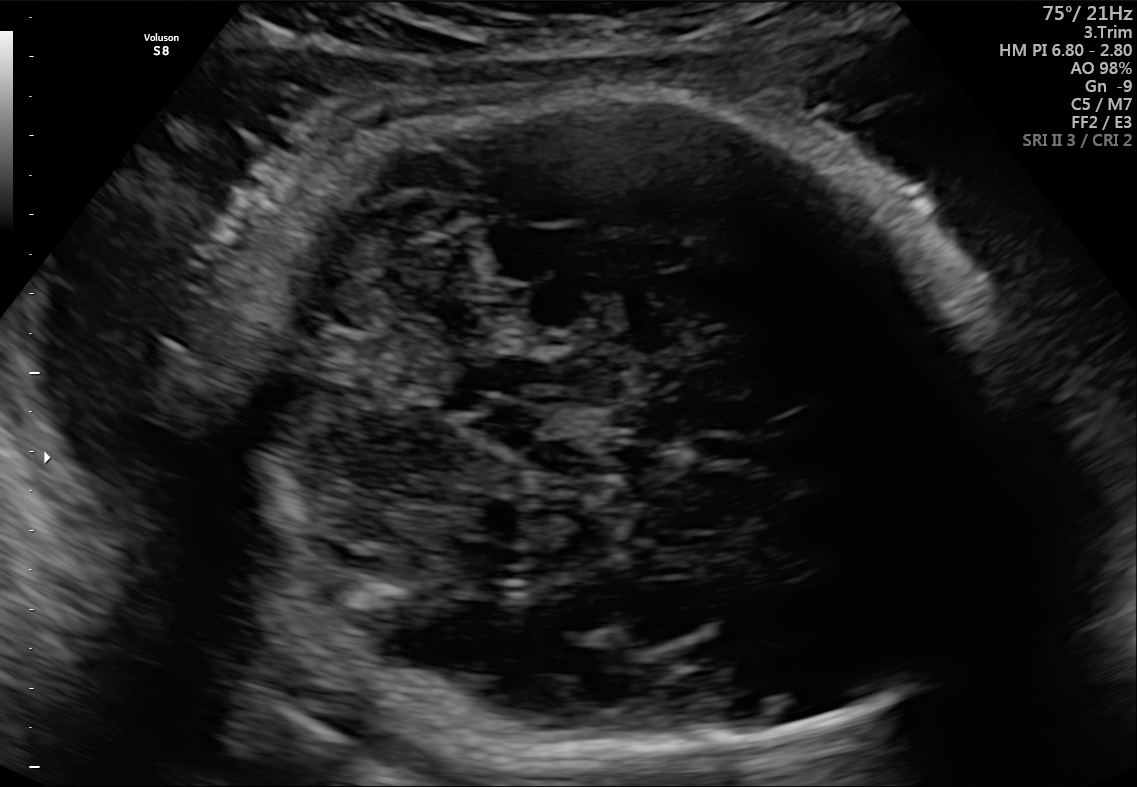
Fetal brain, trans-cerebellum plane. Locate the fetal head.

Head: [199,85,1014,762]